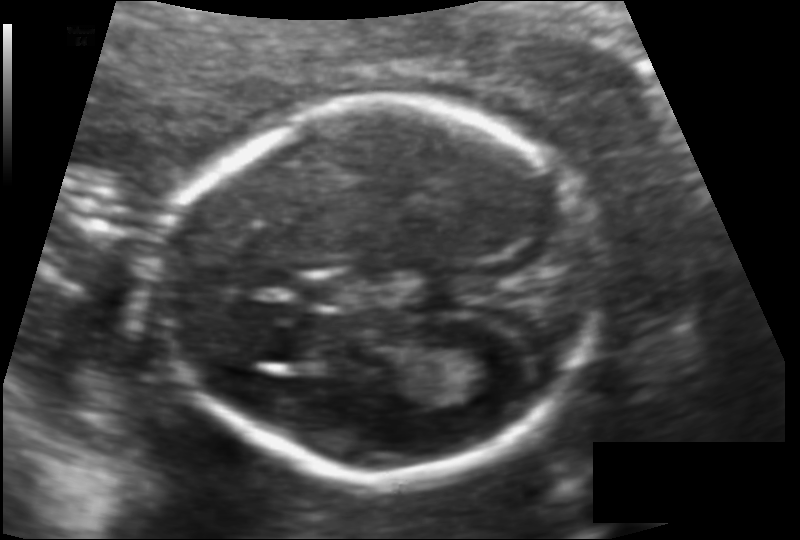
Estimate the fetal head circumference from this 2D ultrasound.

Head circumference: 149.1 mm (image width 90.5 mm).